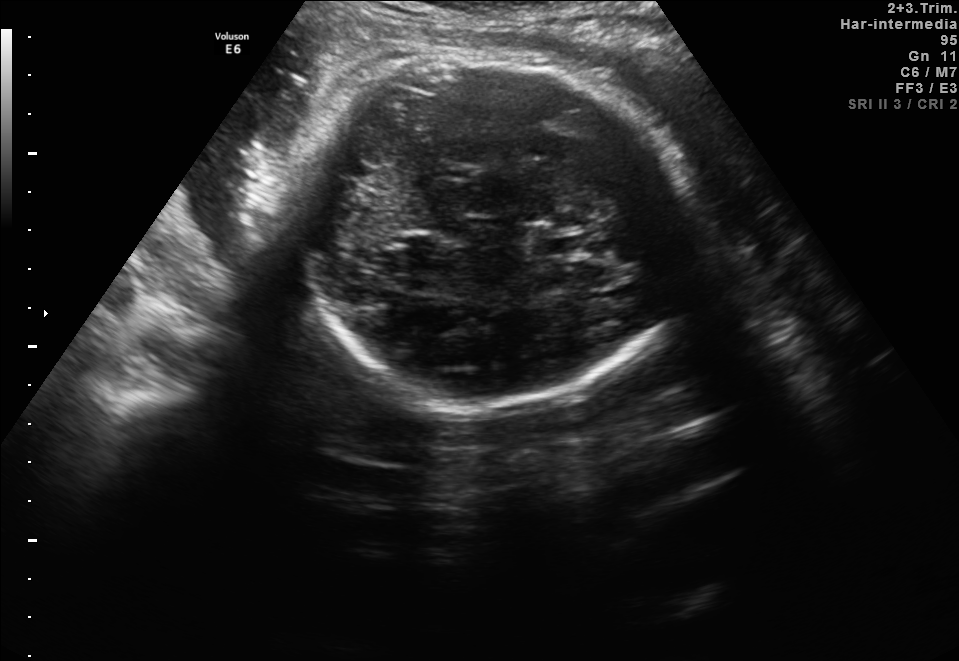
Fetal brain, trans-thalamic plane. Where is the cavum septum pellucidum?

CSP bounding box: [532,233,590,257]